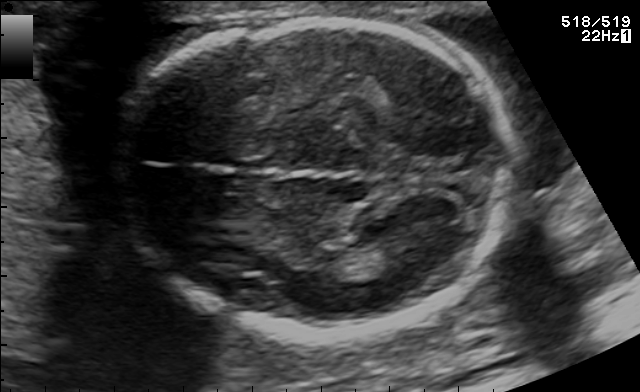
Classify this ultrasound image as one of these — fetal abdomen, fetal brain, fetal femur, fetal thorax, maternal cervix, or other. If it's fetal brain and one of the three standard brain planes (trans-thalamic, trans-cerebellum, trans-ventricular), name which.

Fetal brain (trans-thalamic plane)